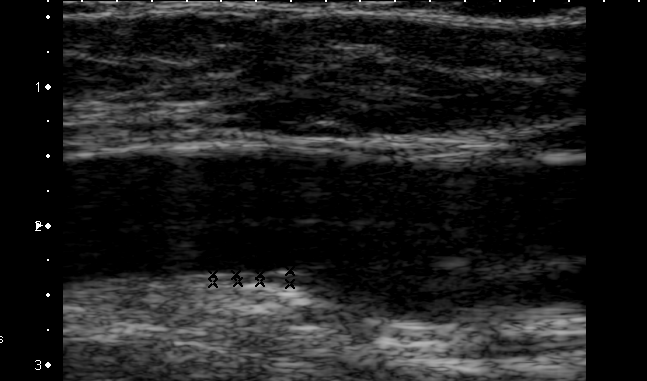
Classify this ultrasound image as one of these — fetal abdomen, fetal brain, fetal femur, fetal thorax, maternal cervix, or other. If it's fetal brain and one of the three standard brain planes (trans-thalamic, trans-cerebellum, trans-ventricular), name which.

Other